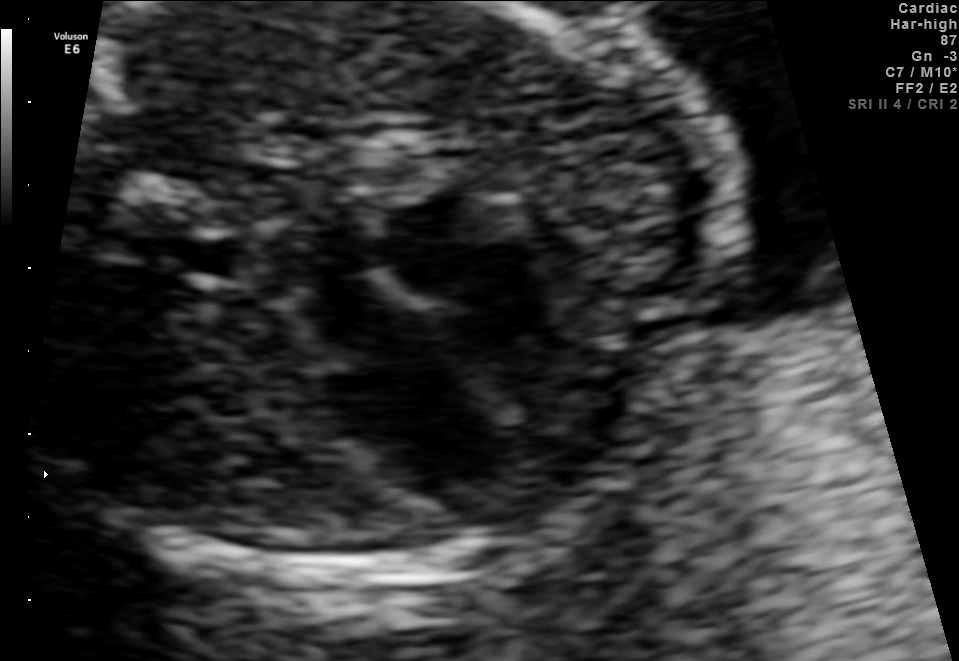
Classify this ultrasound image as one of these — fetal abdomen, fetal brain, fetal femur, fetal thorax, maternal cervix, or other. If it's fetal brain and one of the three standard brain planes (trans-thalamic, trans-cerebellum, trans-ventricular), name which.

Fetal thorax